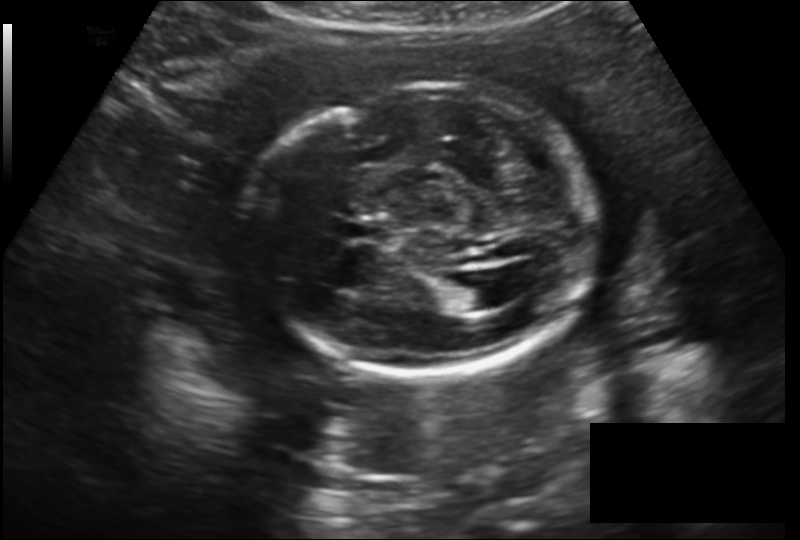
Fetal head ultrasound. Image width: 145.7 mm. Give [x1,y1,x2,y2] bounding boxes for each visible structure among: fetal head, CSP, LV.

Head: [246,85,596,373]
CSP: [344,220,387,242]
Lateral ventricle: [449,278,499,312]